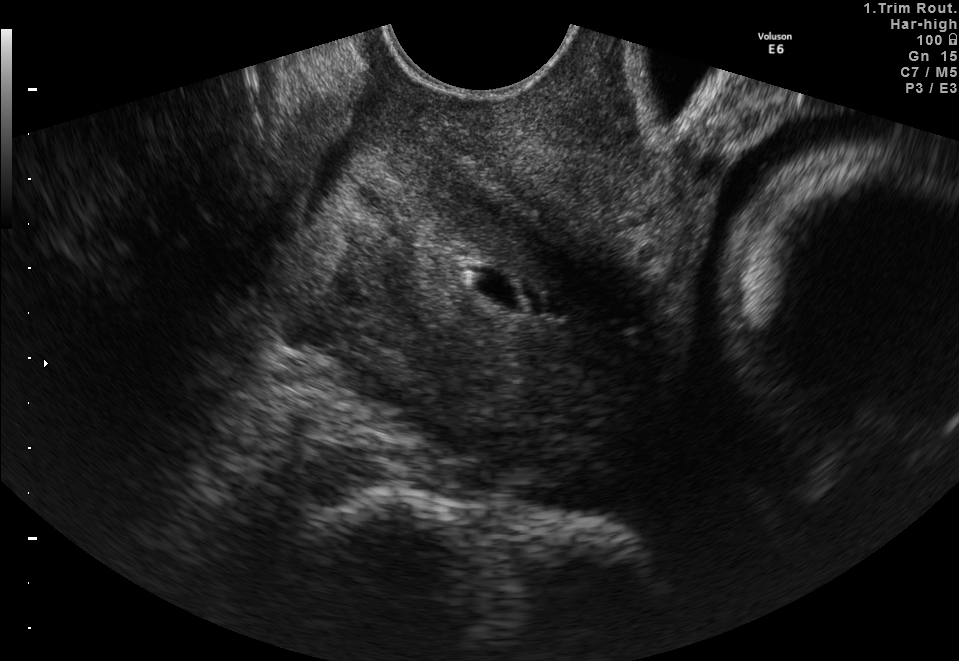
Which standard ultrasound plane is shown: fetal abdomen, fetal brain, fetal femur, fetal thorax, maternal cervix, or other? If it's fetal brain and one of the three standard brain planes (trans-thalamic, trans-cerebellum, trans-ventricular), name which.

Maternal cervix